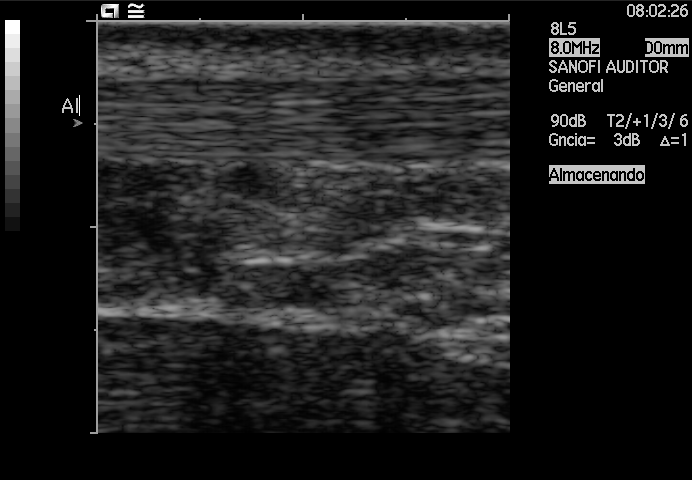
Identify the standard plane in this ultrasound image: fetal abdomen, fetal brain, fetal femur, fetal thorax, maternal cervix, or other. If it's fetal brain and one of the three standard brain planes (trans-thalamic, trans-cerebellum, trans-ventricular), name which.

Other